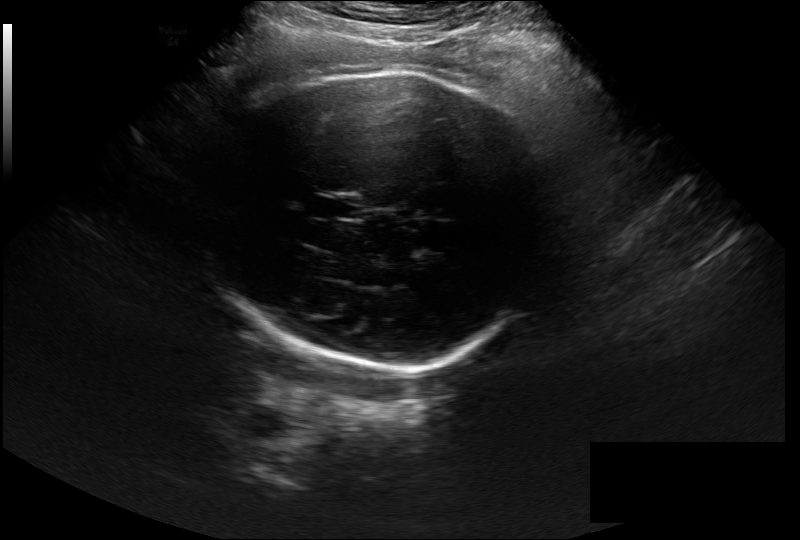
In this fetal head ultrasound, give the bounding box of the fetal head. Image width: 237.6 mm.

[209,73,549,371]